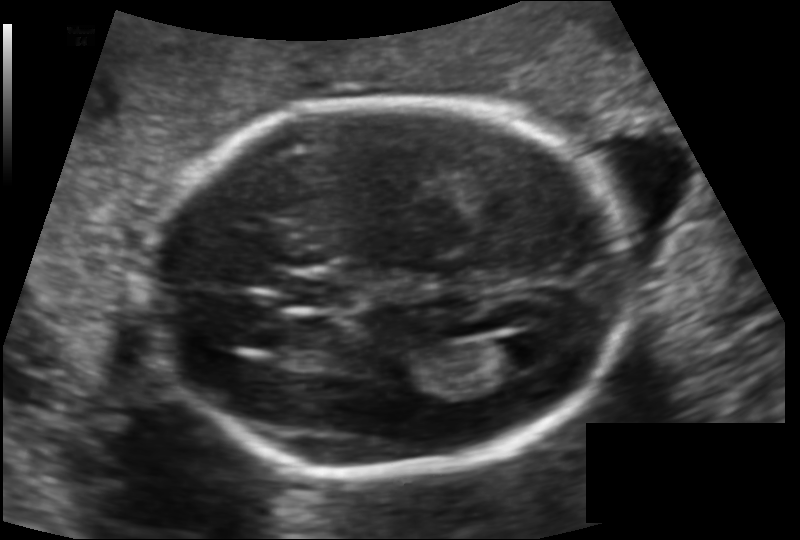
Fetal head ultrasound. Image width: 100.1 mm. Locate the cavum septum pellucidum.

CSP: [282,275,359,308]